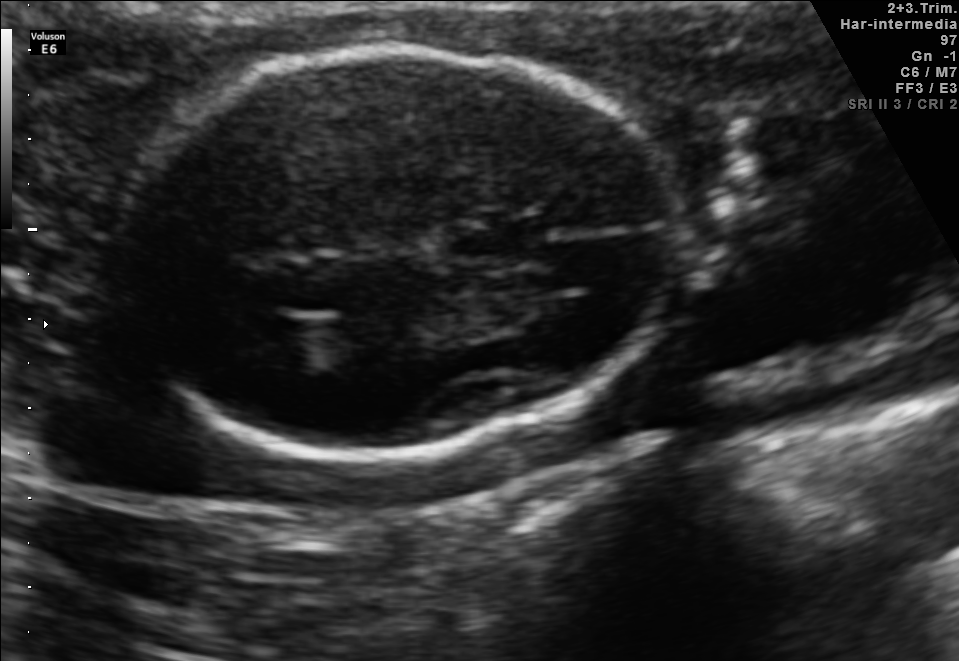
Fetal brain, trans-thalamic plane. Give [x1,y1,x2,y2] bounding boxes for each visible structure among: fetal head, CSP, LV.

Head: [116,48,673,453]
CSP: [448,217,544,267]
Lateral ventricle: [228,304,330,369]